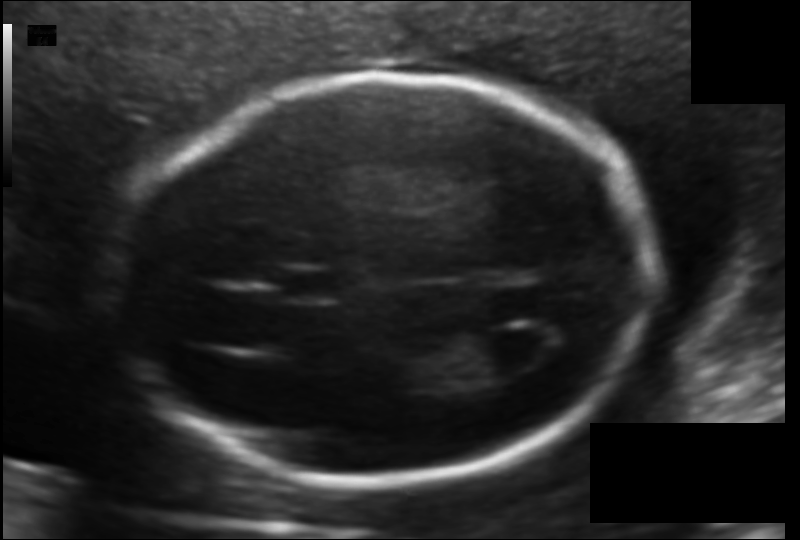
Measure the fetal head circumference shown in this ultrasound image. Image width: 93.0 mm.

Head circumference: 176.2 mm.